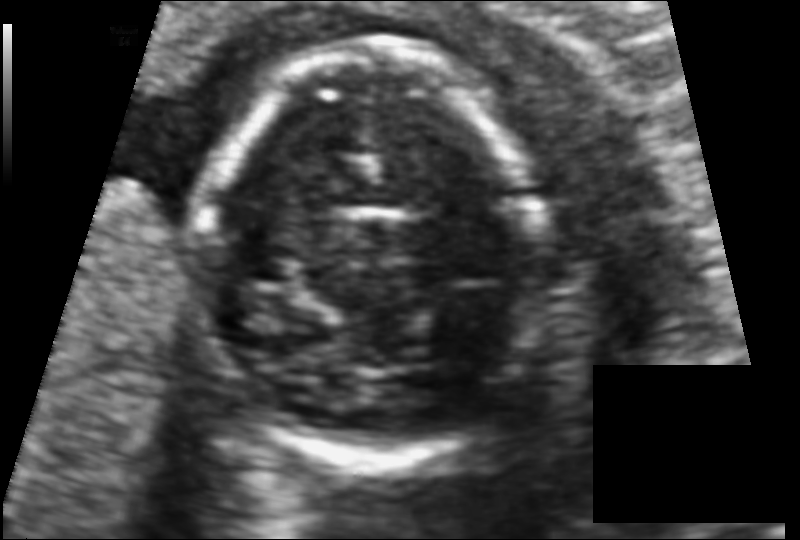
Fetal head ultrasound. Image width: 74.5 mm. Give [x1,y1,x2,y2] bounding boxes for each visible structure among: fetal head, CSP, LV.

Head: [205,42,541,457]